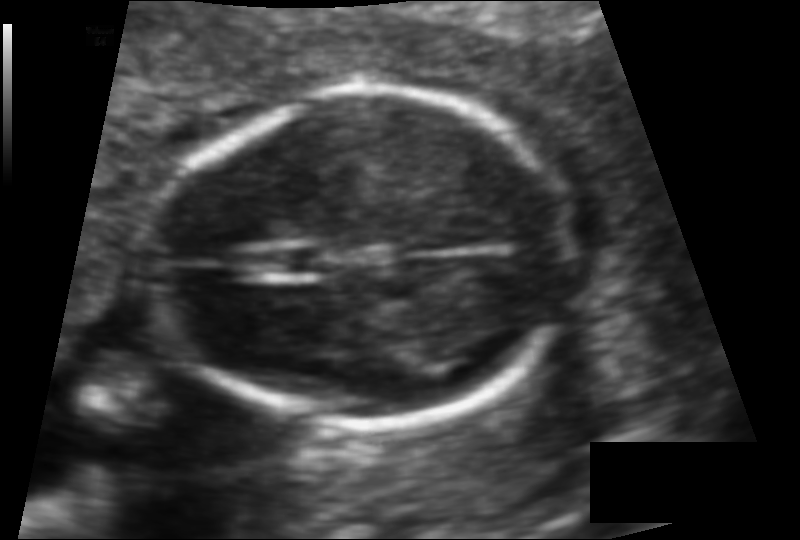
Measure the fetal head circumference shown in this ultrasound image. Image width: 75.5 mm.

Head circumference: 120.3 mm.